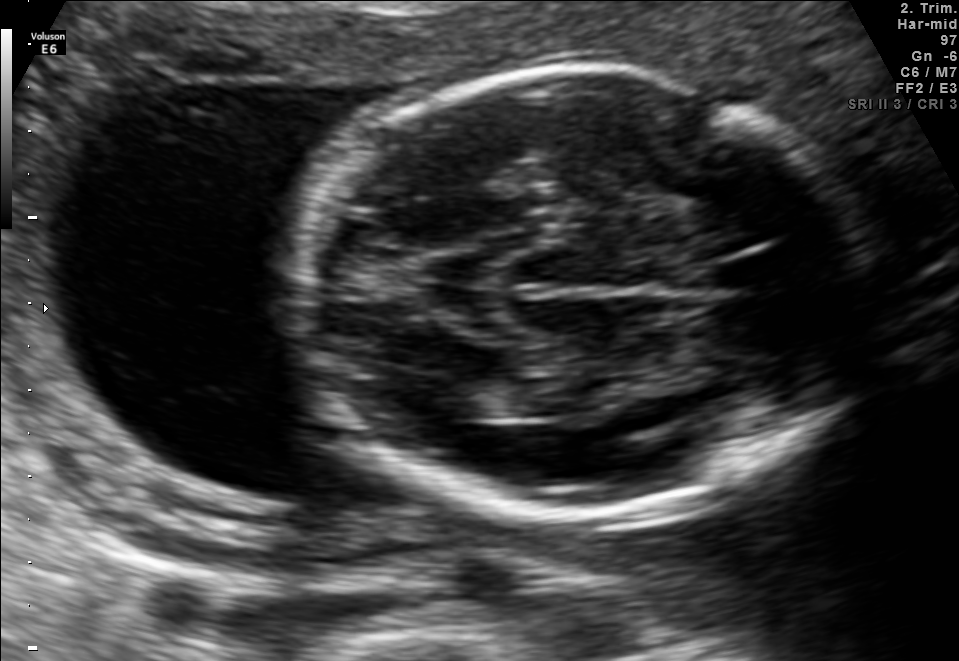
Fetal brain, trans-thalamic plane. Give [x1,y1,x2,y2] bounding boxes for each visible structure among: fetal head, CSP, LV.

Head: [298,69,867,516]
Lateral ventricle: [424,375,520,424]